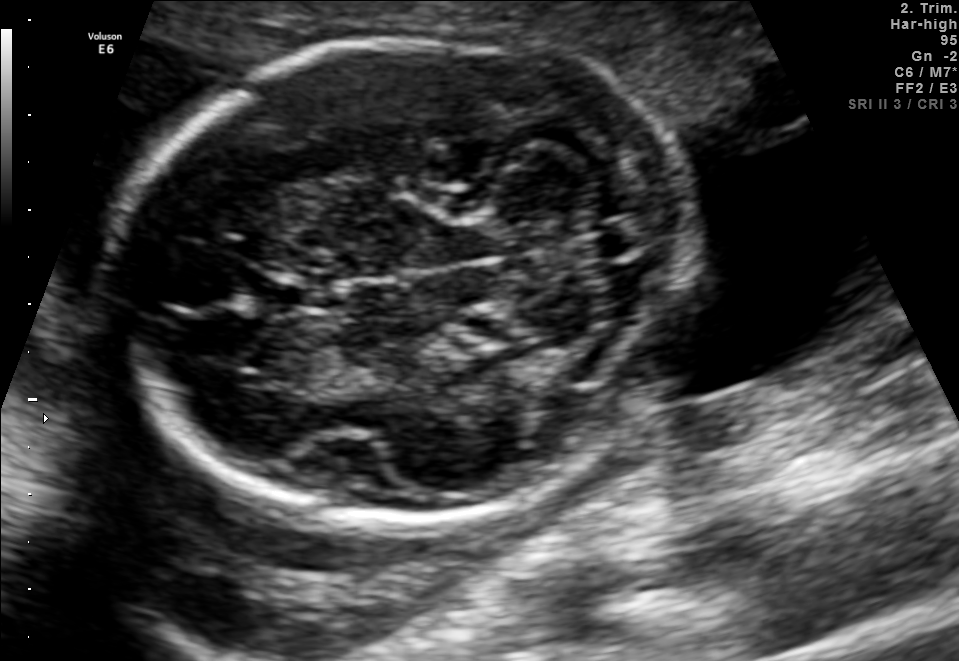
Fetal brain, trans-cerebellum plane. Where is the cavum septum pellucidum?

CSP bounding box: [270,282,326,314]